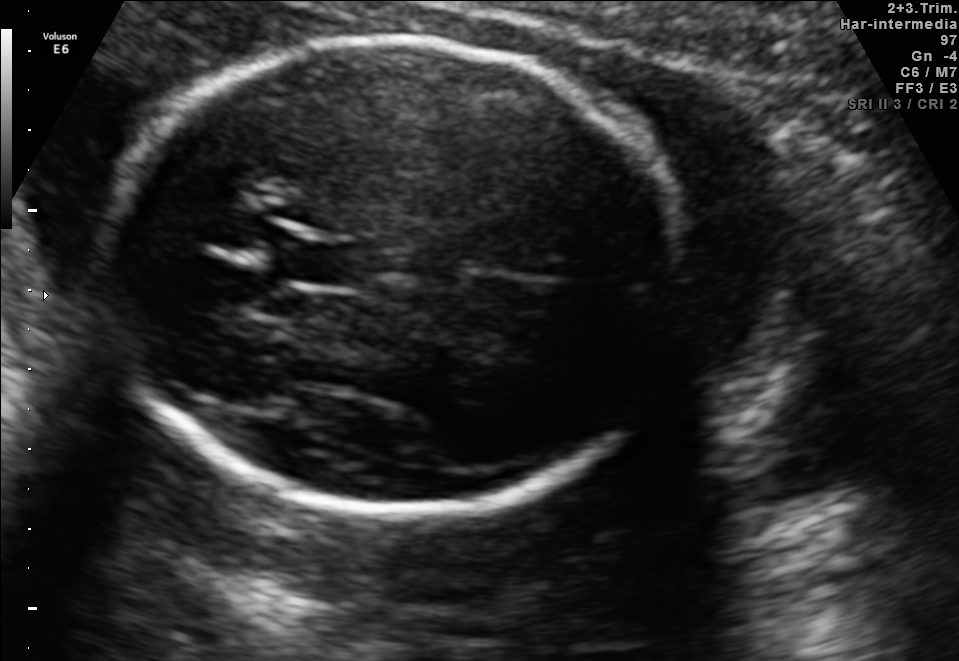
Fetal brain, trans-thalamic plane. Where is the fetal head?

Head bounding box: [99,40,688,513]